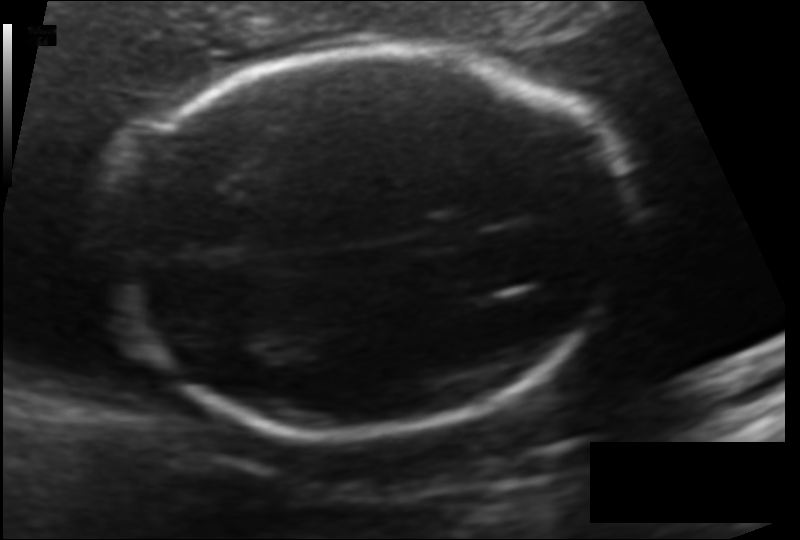
What is the fetal head circumference? Image width is 97.8 mm.

178.7 mm